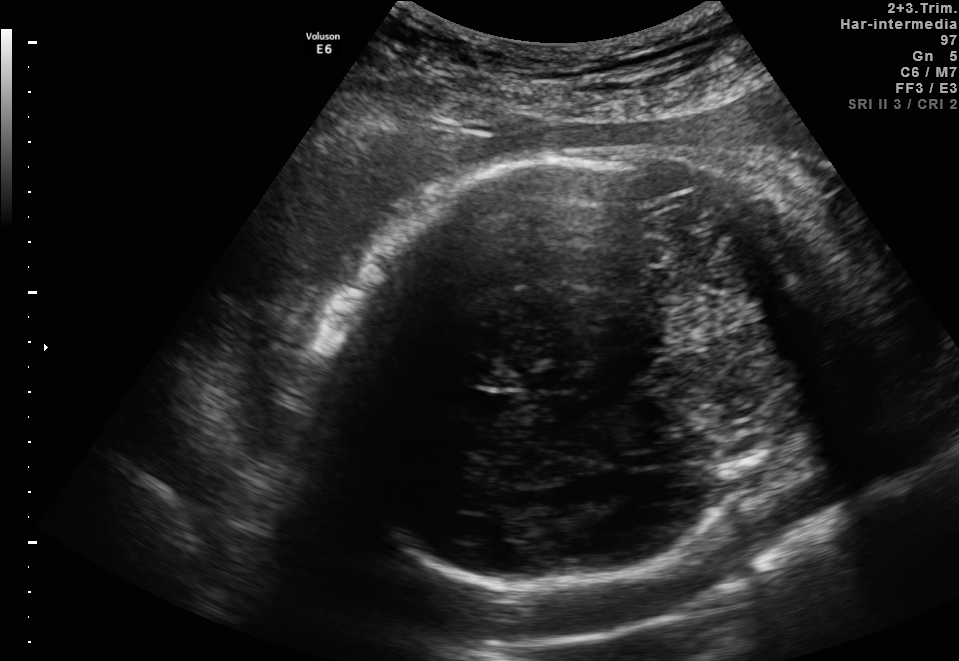
In this fetal brain, trans-thalamic plane, give the bounding box of the fetal head.

[323,148,806,587]